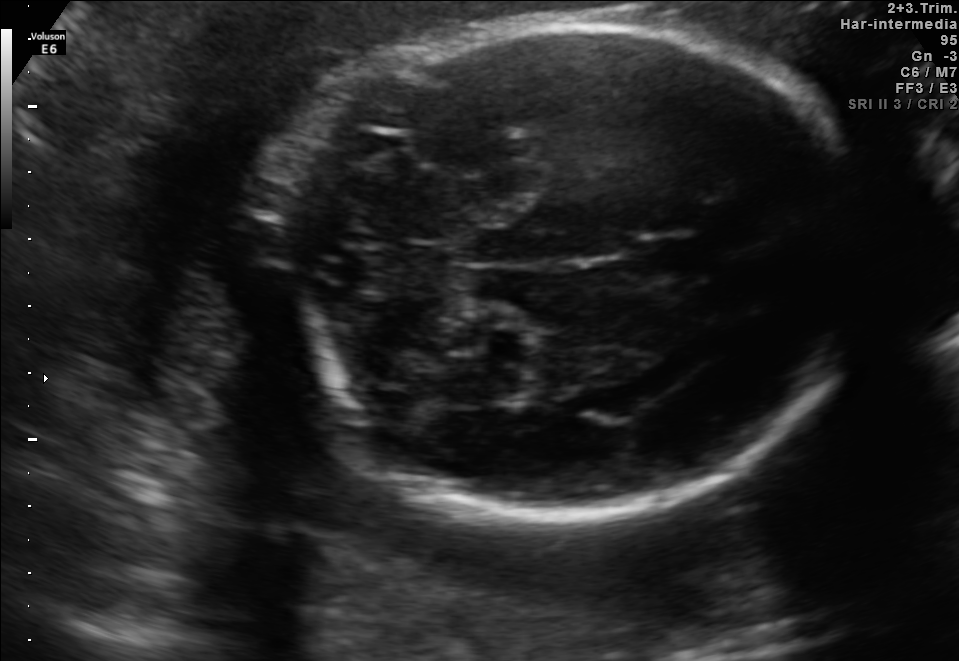
This is a 2D ultrasound frame. Does it show fetal abdomen, fetal brain, fetal femur, fetal thorax, maternal cervix, or other? If it's fetal brain and one of the three standard brain planes (trans-thalamic, trans-cerebellum, trans-ventricular), name which.

Fetal brain (trans-cerebellum plane)